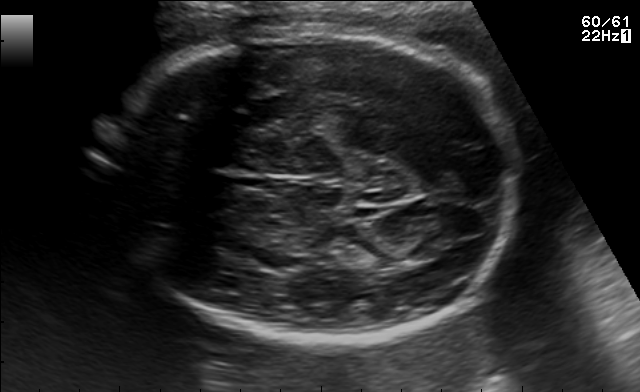
Fetal brain, trans-thalamic plane. Give [x1,y1,x2,y2] bounding boxes for each visible structure among: fetal head, CSP, LV.

Head: [100,25,523,349]